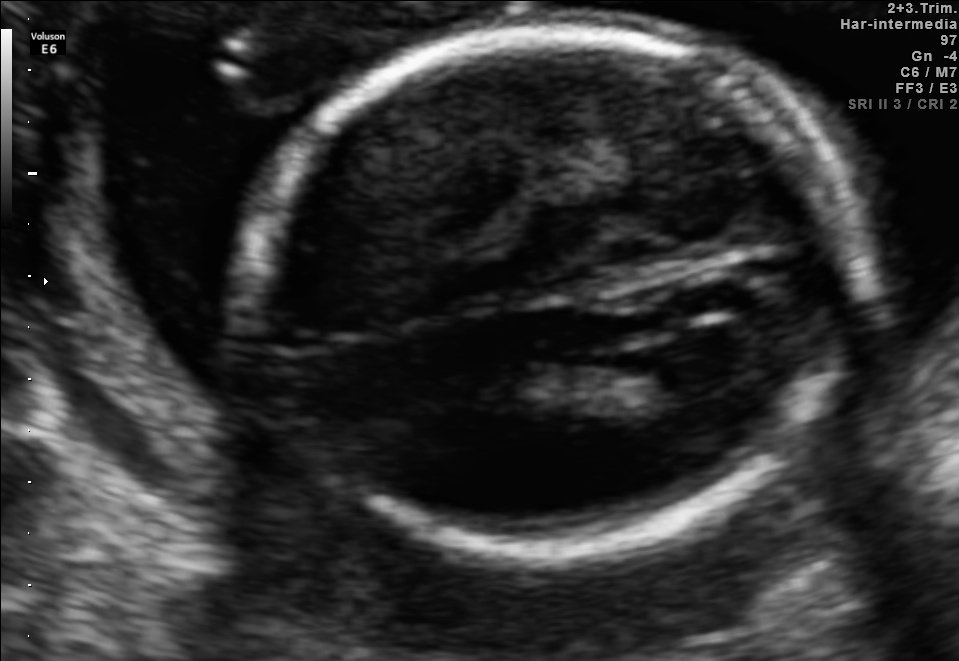
In this fetal brain, trans-ventricular plane, give the bounding box of the fetal head.

[222,20,869,563]